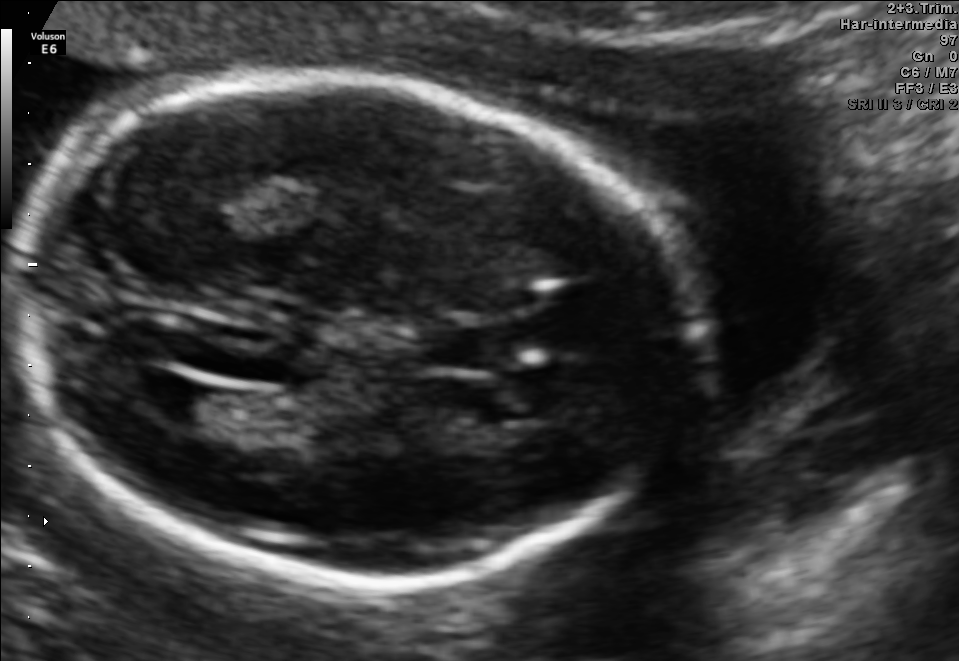
Which standard ultrasound plane is shown: fetal abdomen, fetal brain, fetal femur, fetal thorax, maternal cervix, or other? If it's fetal brain and one of the three standard brain planes (trans-thalamic, trans-cerebellum, trans-ventricular), name which.

Fetal brain (trans-ventricular plane)